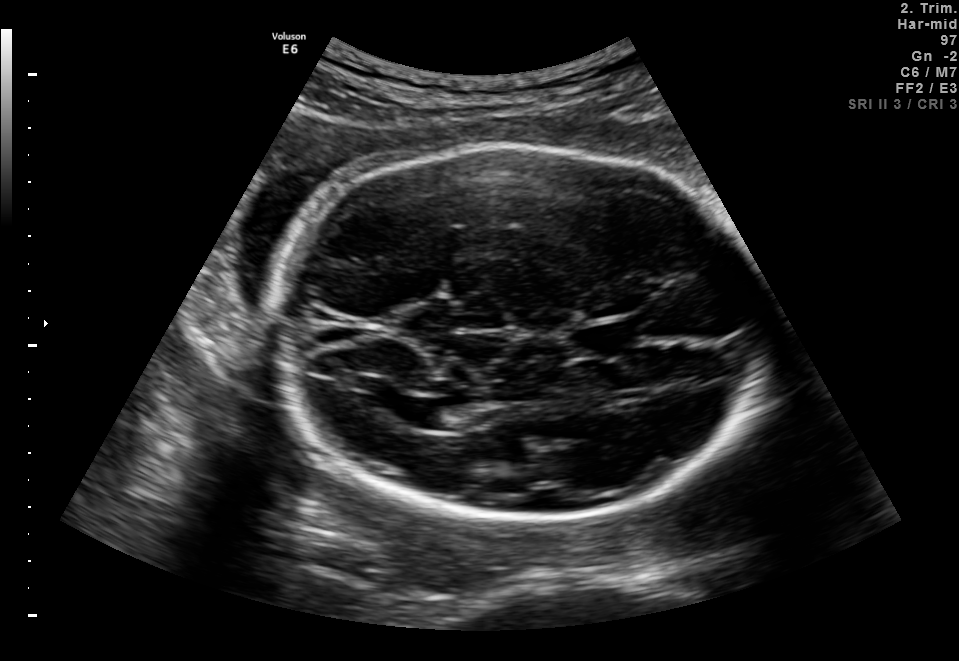
Fetal brain, trans-ventricular plane. Where is the lateral ventricle?

Lateral ventricle bounding box: [391,395,442,430]